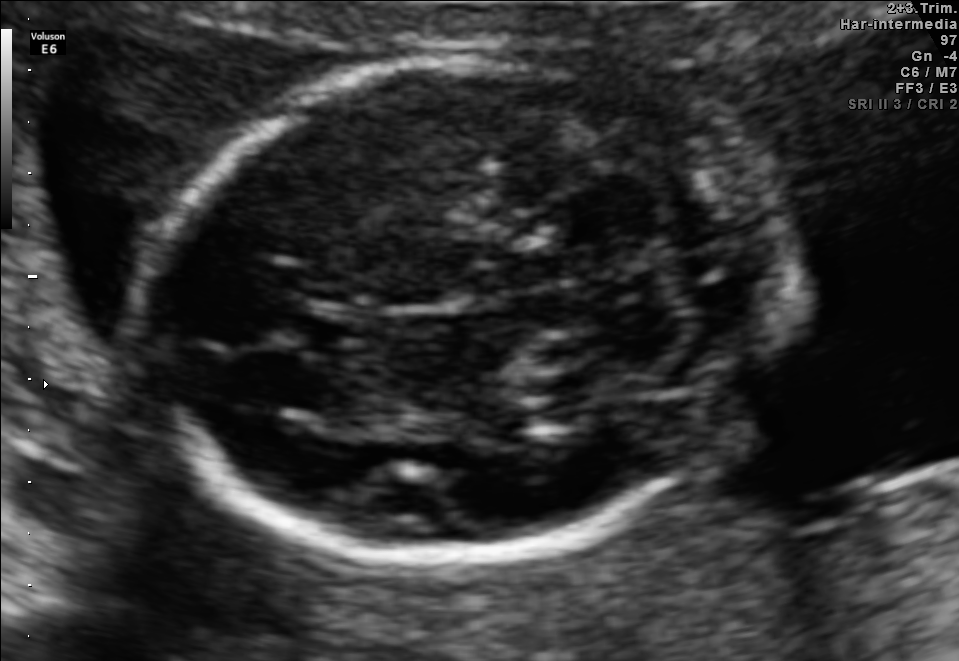
Fetal brain, trans-cerebellum plane. Locate the fetal head.

Head: [160,55,739,572]